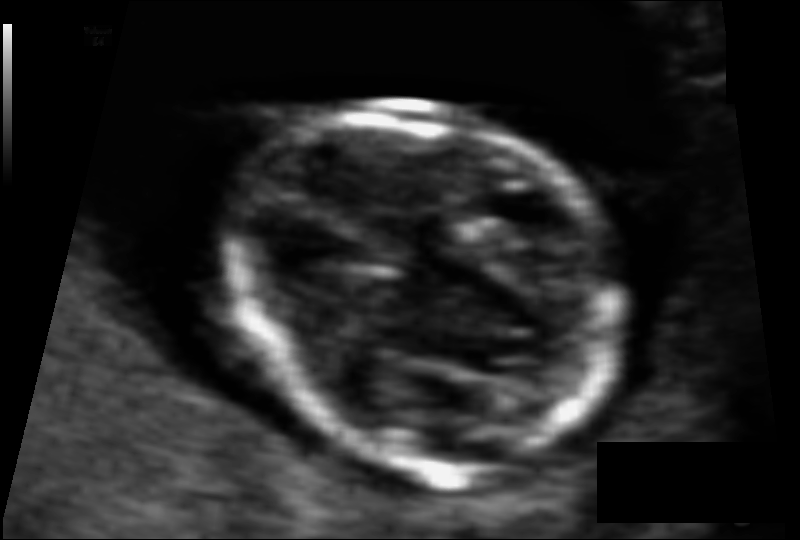
Fetal head ultrasound. Image width: 50.5 mm. Where is the fetal head?

Head bounding box: [231,100,624,472]